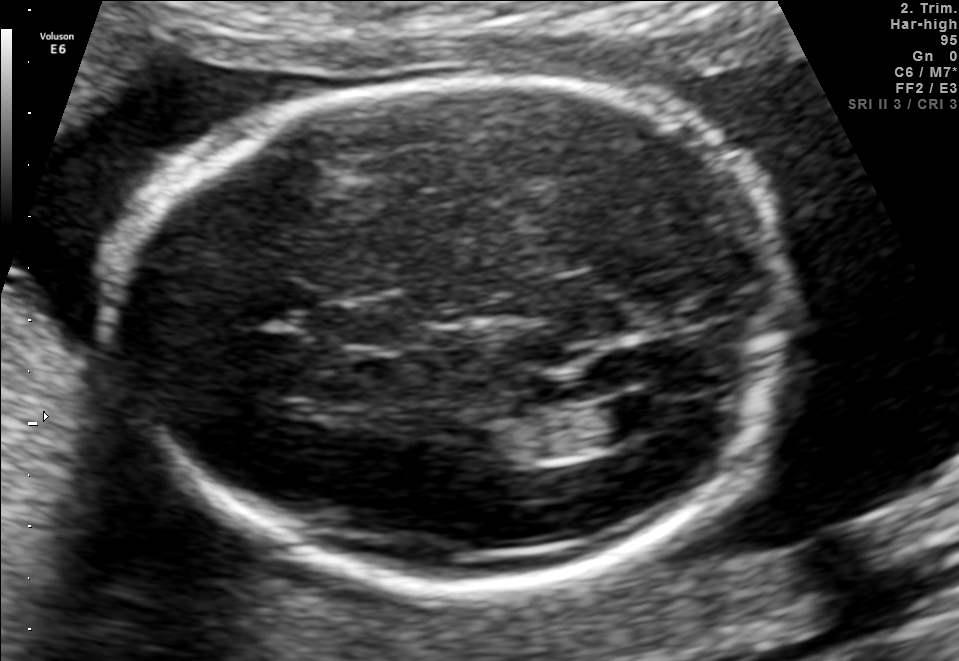
Fetal brain, trans-ventricular plane. Locate the fetal head.

Head: [103,80,786,587]